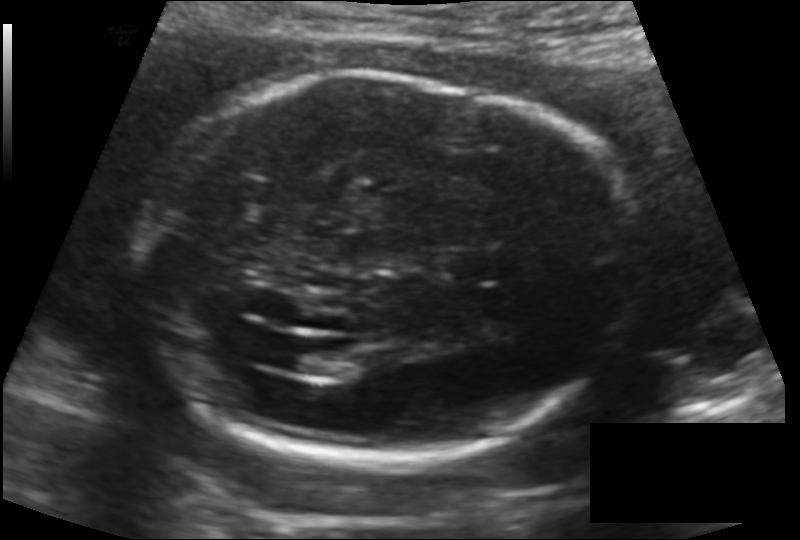
In this fetal head ultrasound, give the bounding box of the fetal head. Image width: 117.5 mm.

[143,76,627,462]